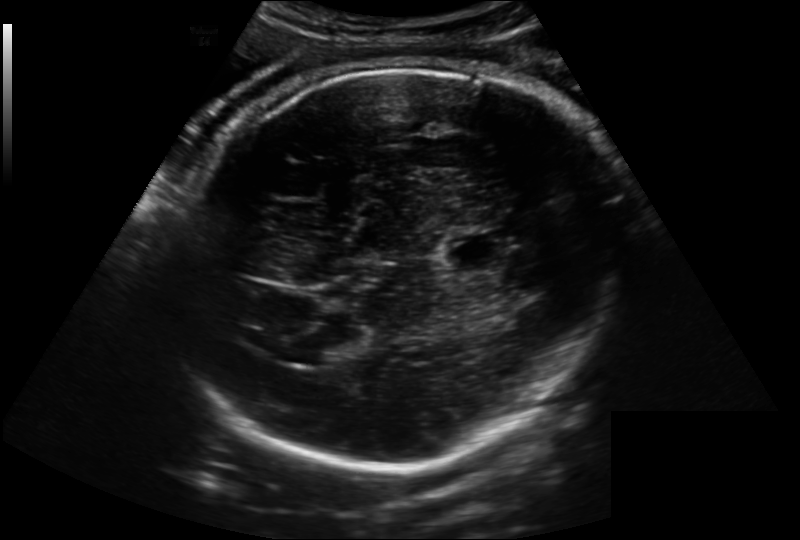
From this fetal ultrasound, estimate the head circumference (image width 177.3 mm).

Head circumference: 306.9 mm.